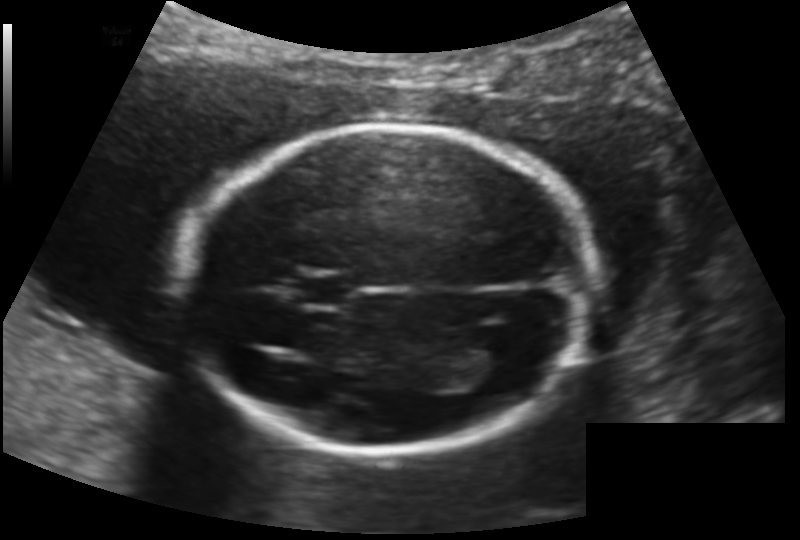
Fetal head ultrasound. Image width: 116.3 mm. Locate the fetal head.

Head: [182,125,601,451]